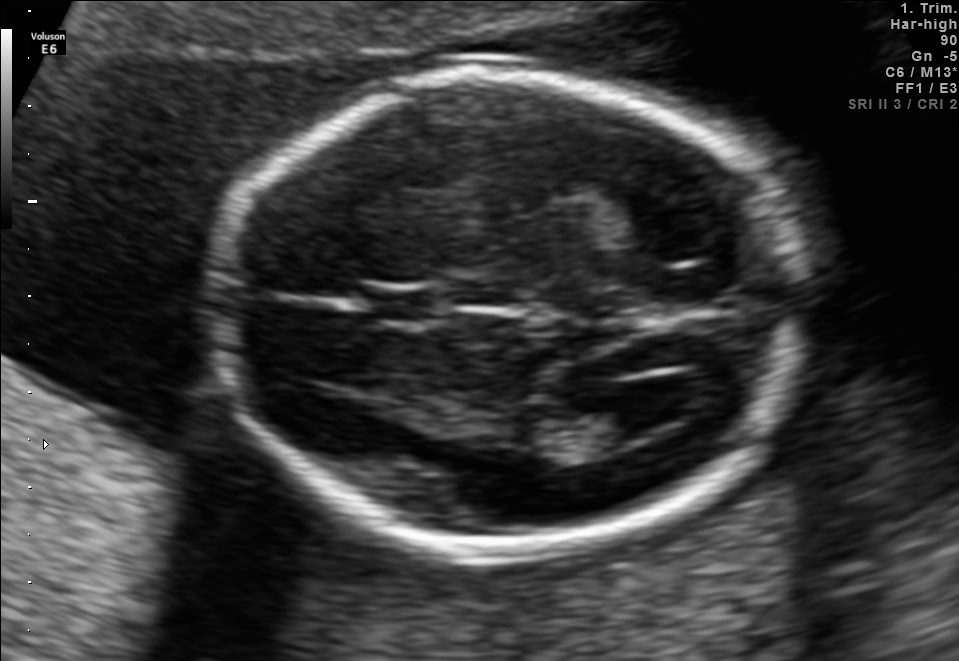
Fetal brain, trans-ventricular plane. Locate the cavum septum pellucidum.

CSP: [369,291,434,321]